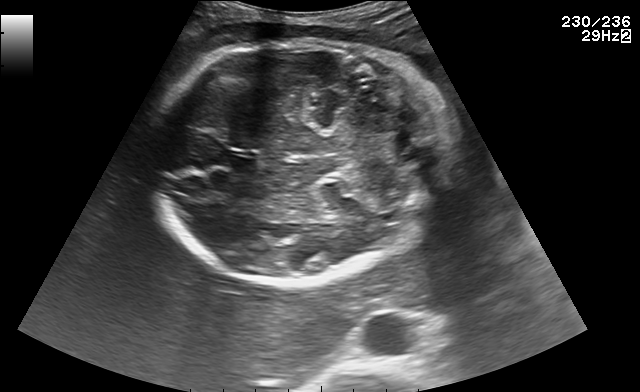
Which standard ultrasound plane is shown: fetal abdomen, fetal brain, fetal femur, fetal thorax, maternal cervix, or other? If it's fetal brain and one of the three standard brain planes (trans-thalamic, trans-cerebellum, trans-ventricular), name which.

Fetal brain (trans-cerebellum plane)